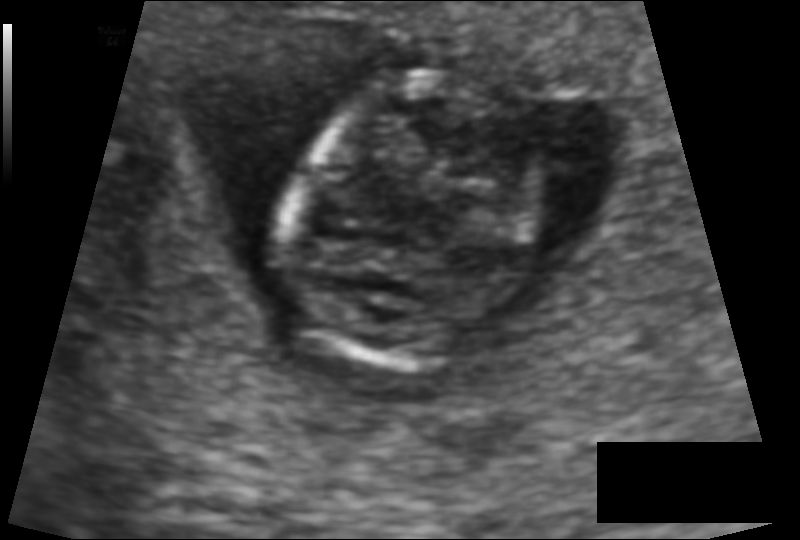
Fetal head ultrasound. Image width: 72.8 mm. Give [x1,y1,x2,y2] bounding boxes for each visible structure among: fetal head, CSP, LV.

Head: [285,73,531,368]